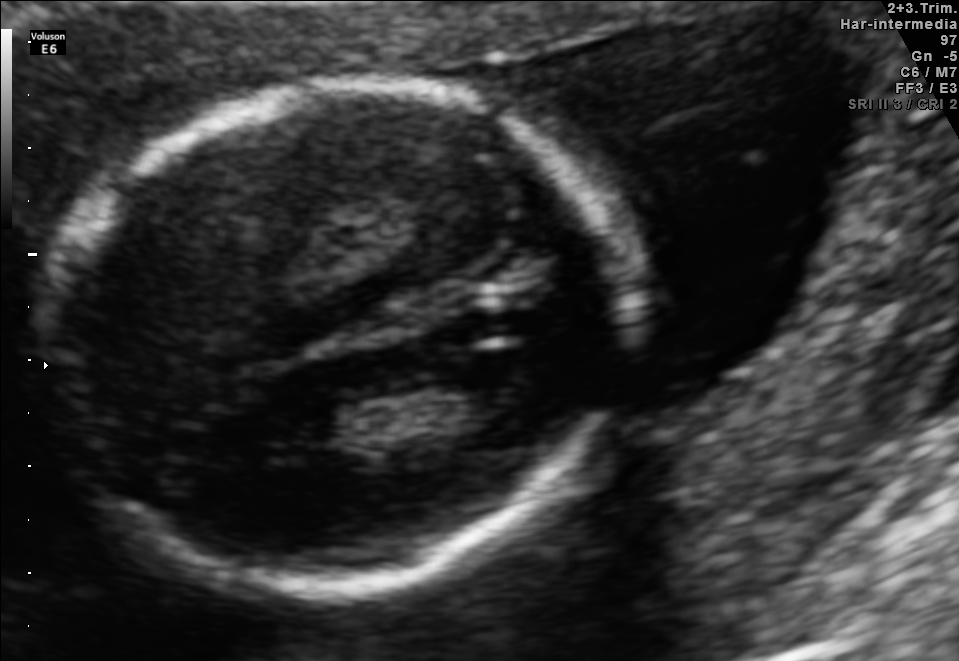
Fetal brain, trans-thalamic plane. Locate the fetal head.

Head: [43,77,624,594]